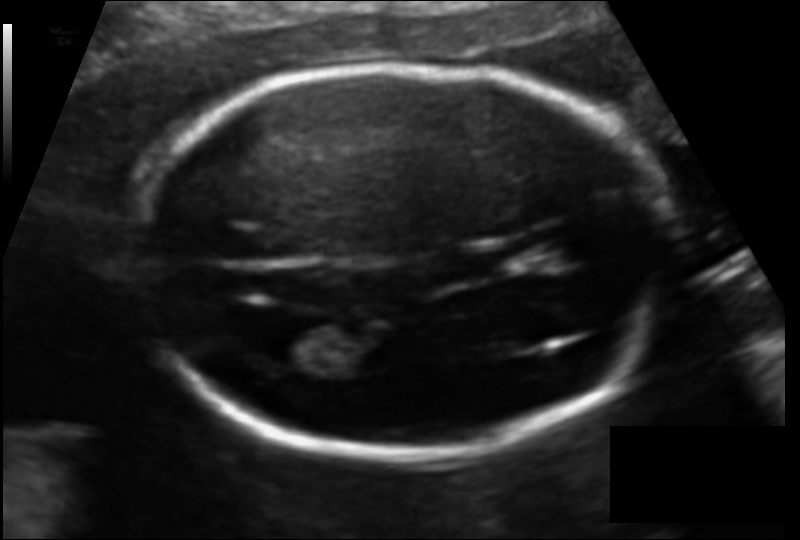
Fetal head ultrasound. Image width: 87.6 mm. Locate the fetal head and, if visible, the cavum septum pellucidum (CSP) and lateral ventricle (LV). Give bounding boxes as [x1,y1,x2,y2].

Head: [132,65,675,454]
Lateral ventricle: [257,324,336,365]